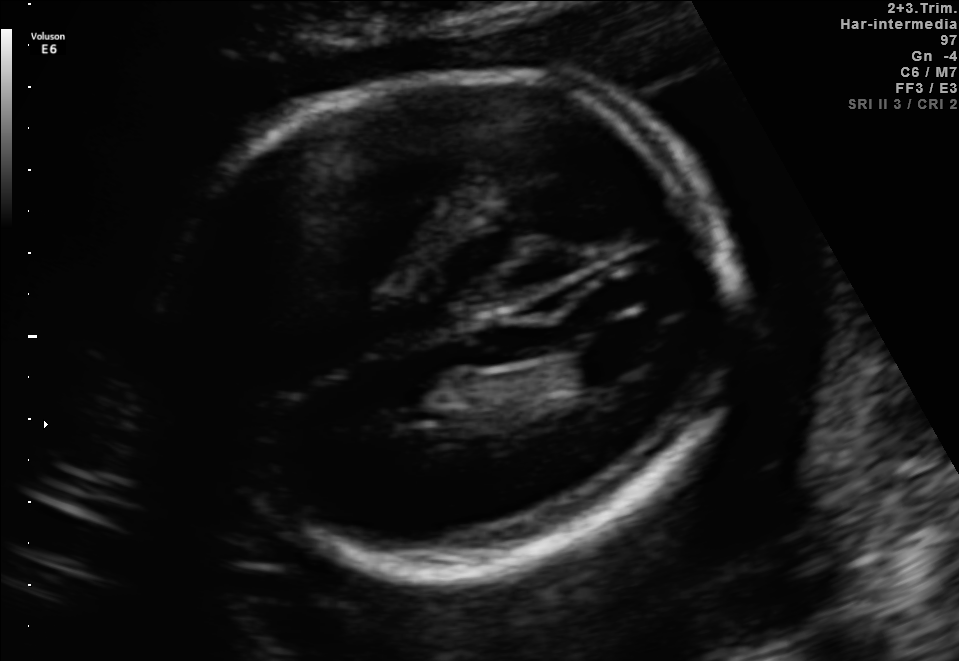
In this fetal brain, trans-ventricular plane, give bounding boxes for the head outline, cavum septum pellucidum (CSP), and lateral ventricle (LV), where visible.

Head: [159,61,758,582]